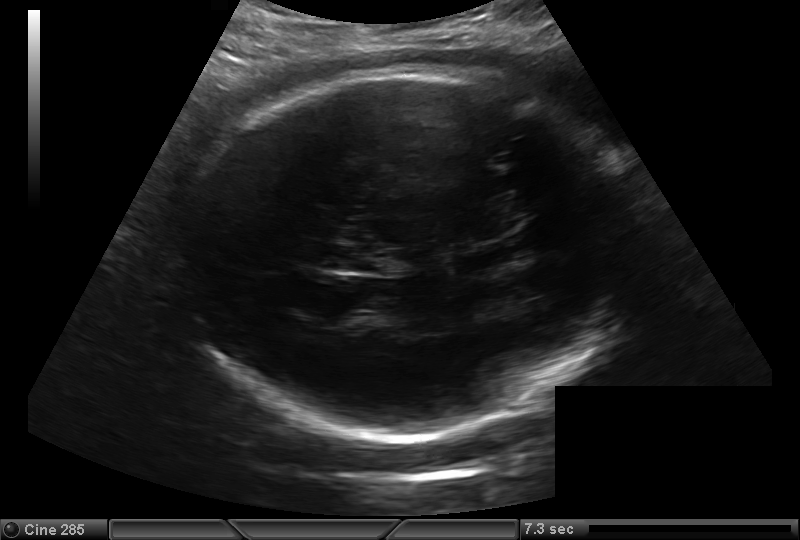
Measure the fetal head circumference shown in this ultrasound image. Image width: 173.2 mm.

Head circumference: 288.9 mm.